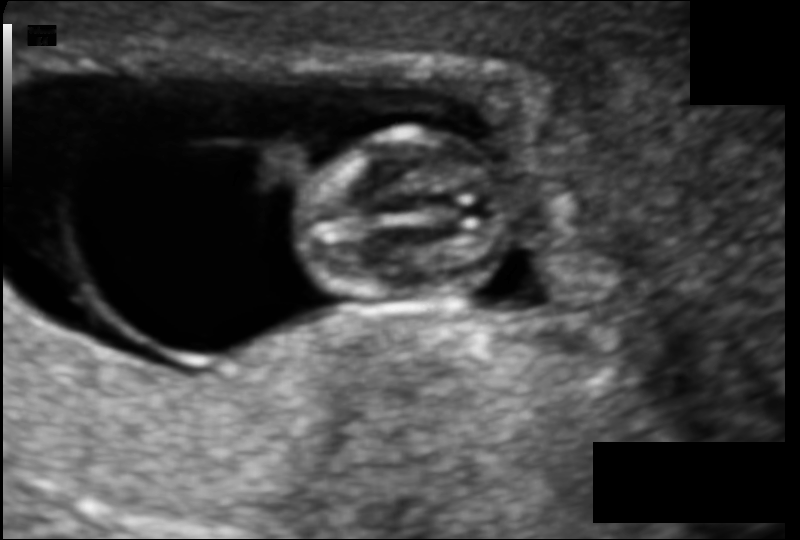
Fetal head ultrasound. Image width: 71.7 mm. Give [x1,y1,x2,y2] bounding boxes for each visible structure among: fetal head, CSP, LV.

Head: [289,132,512,304]